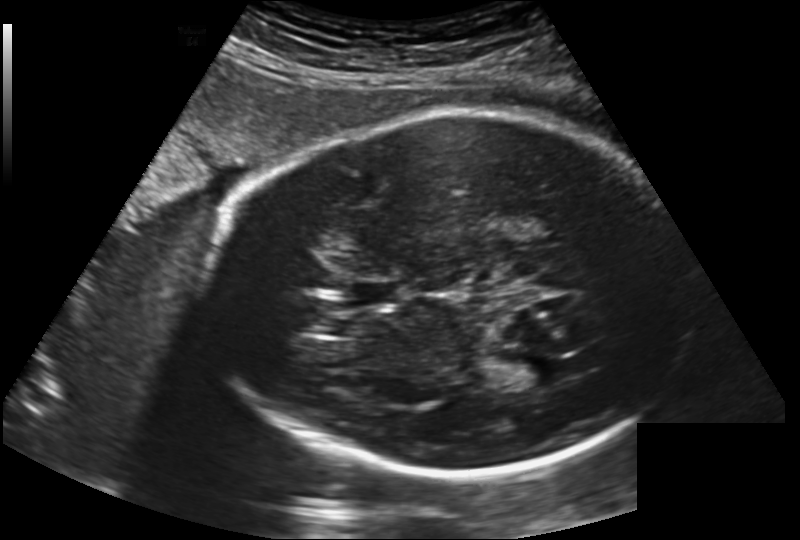
In this fetal head ultrasound, give the bounding box of the fetal head. Image width: 161.7 mm.

[207,111,685,476]